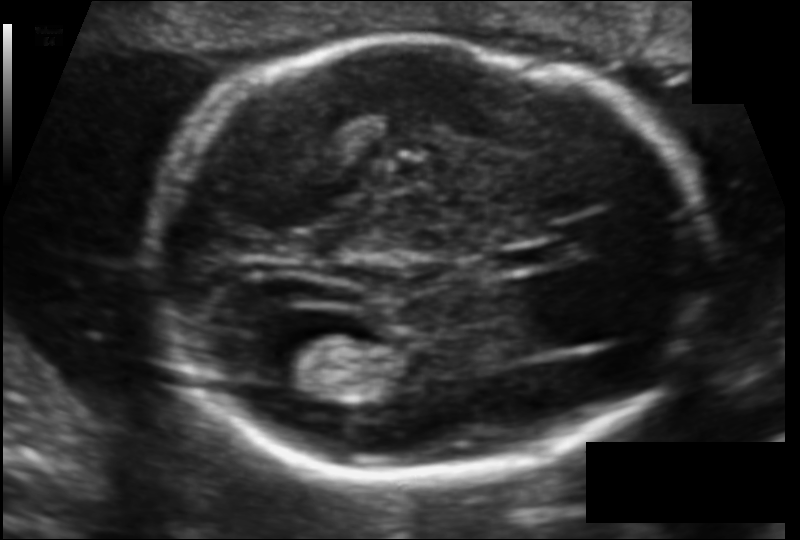
Fetal head ultrasound. Image width: 84.9 mm. Where is the fetal head?

Head bounding box: [155,38,703,475]